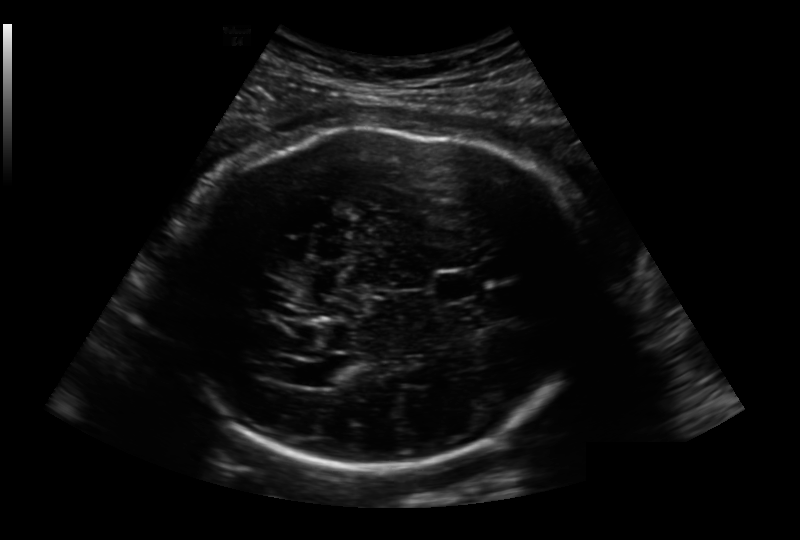
Fetal head ultrasound. Image width: 188.6 mm. Where is the fetal head?

Head bounding box: [174,125,596,469]